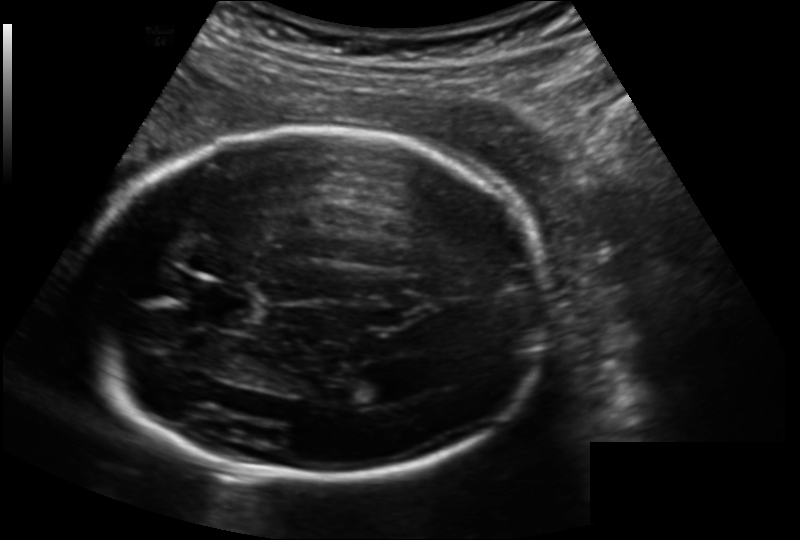
From this fetal ultrasound, estimate the head circumference (image width 130.8 mm).

Head circumference: 219.1 mm.